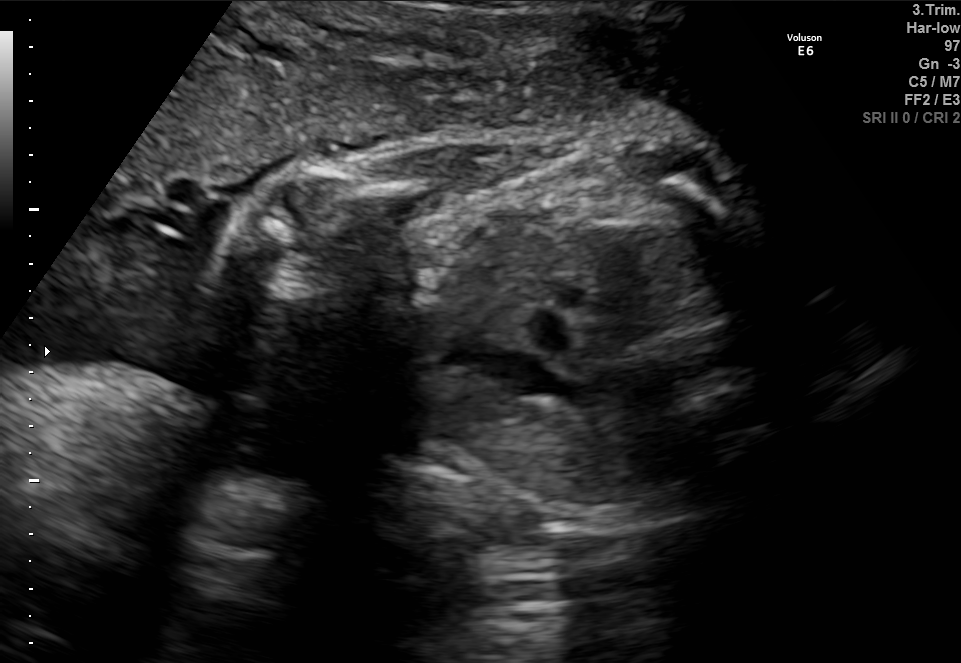
Which standard ultrasound plane is shown: fetal abdomen, fetal brain, fetal femur, fetal thorax, maternal cervix, or other? If it's fetal brain and one of the three standard brain planes (trans-thalamic, trans-cerebellum, trans-ventricular), name which.

Other